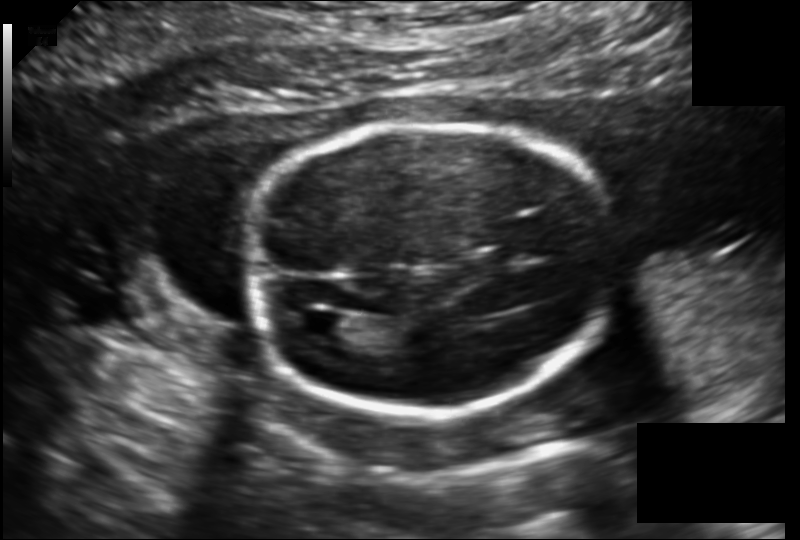
What is the fetal head circumference? Image width is 119.0 mm.

159.9 mm